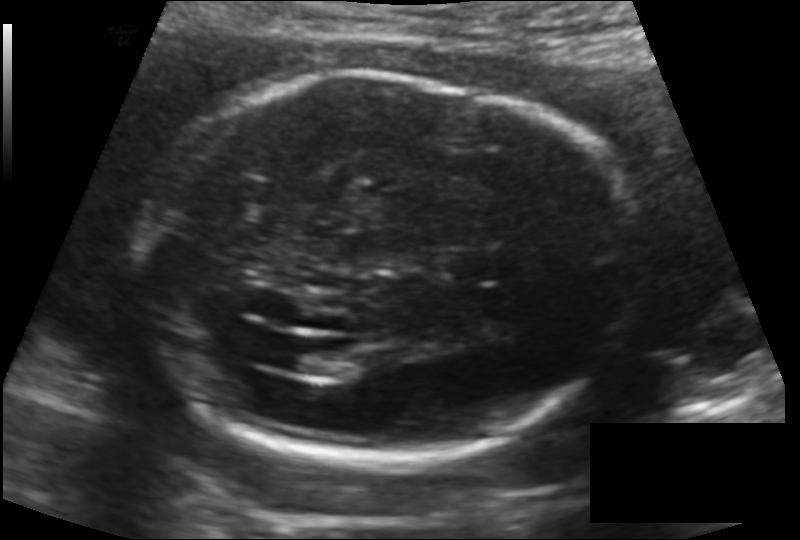
What is the fetal head circumference? Image width is 117.5 mm.

212.9 mm